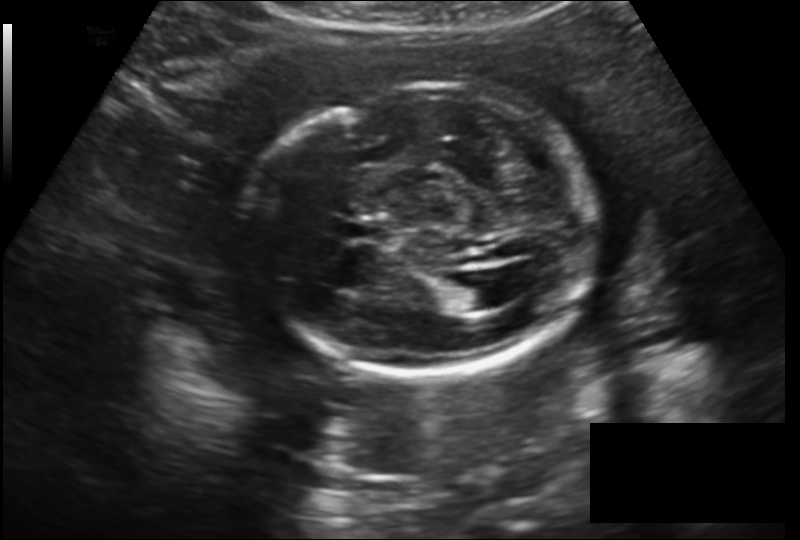
Estimate the fetal head circumference from this 2D ultrasound. Image width: 145.7 mm.

Head circumference: 191.7 mm.